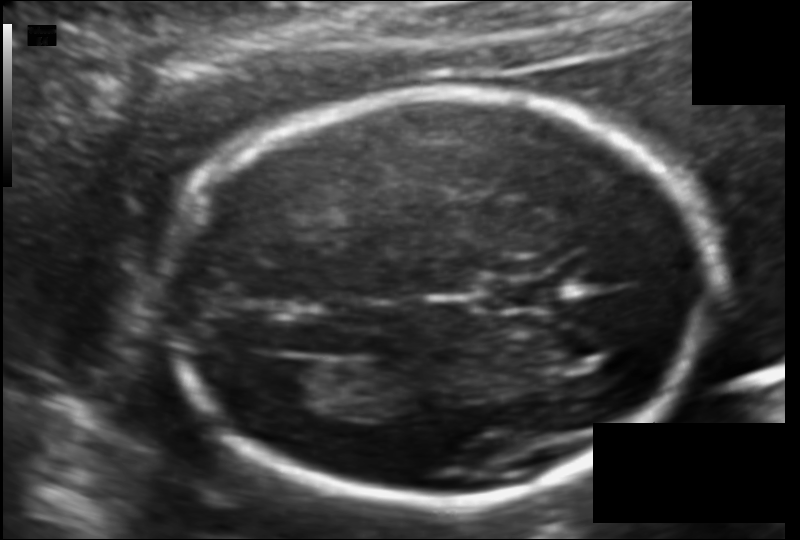
Fetal head ultrasound. Image width: 88.5 mm. Where is the fetal head?

Head bounding box: [168,91,712,501]